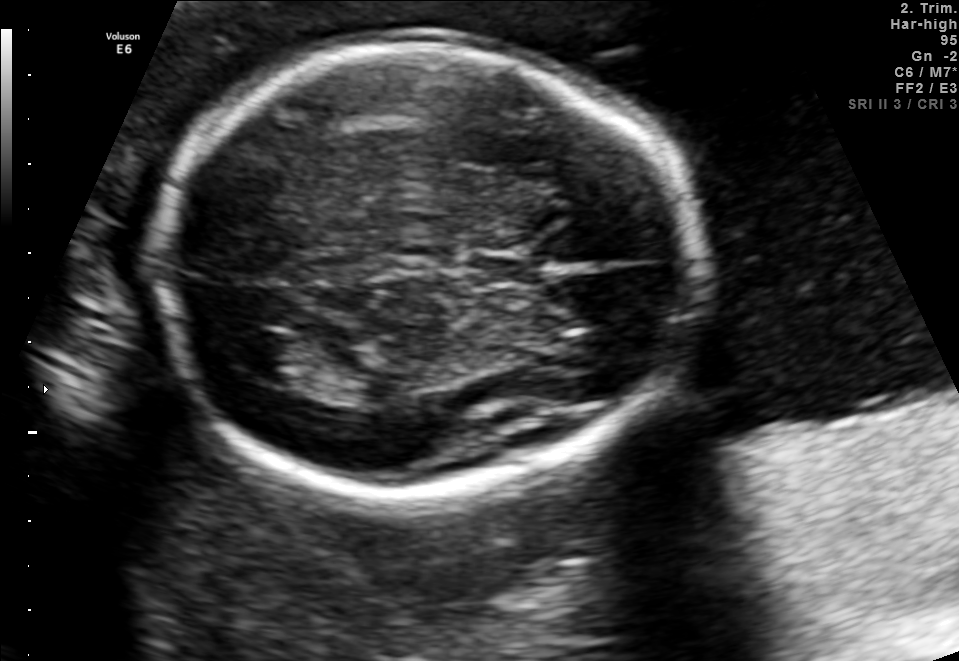
Fetal brain, trans-thalamic plane. Give [x1,y1,x2,y2] bounding boxes for each visible structure among: fetal head, CSP, LV.

Head: [151,49,700,490]
CSP: [463,250,551,286]
Lateral ventricle: [232,324,316,390]